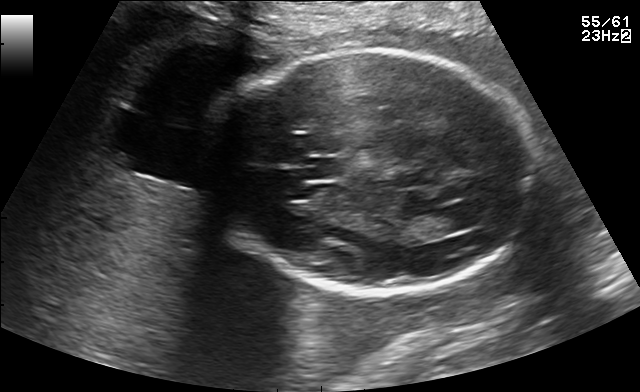
In this fetal brain, trans-thalamic plane, give the bounding box of the cavum septum pellucidum.

[308,158,342,179]